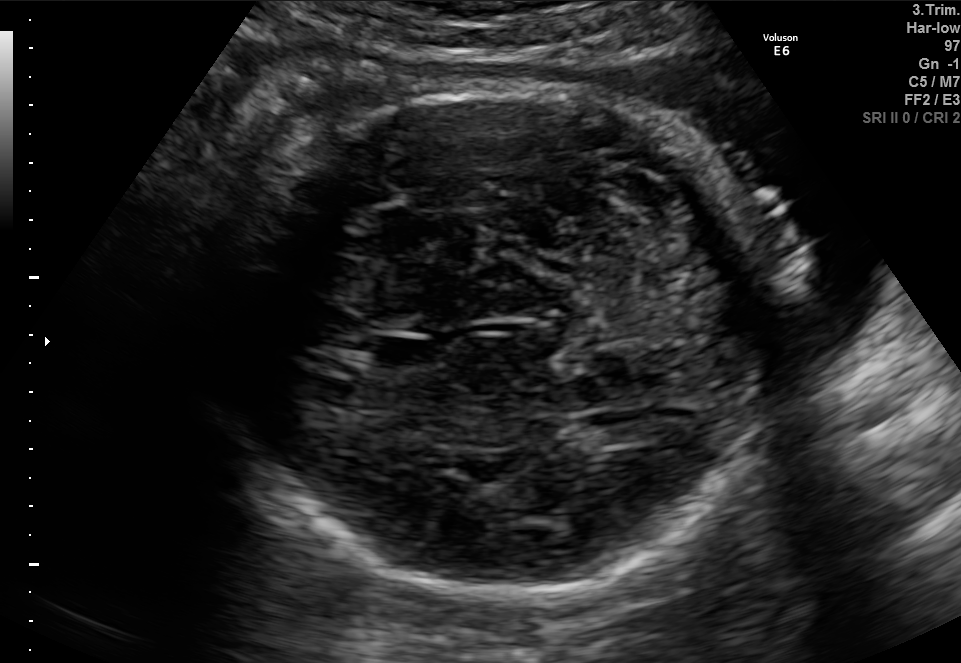
Fetal brain, trans-cerebellum plane. Locate the fetal head.

Head: [209,87,780,590]